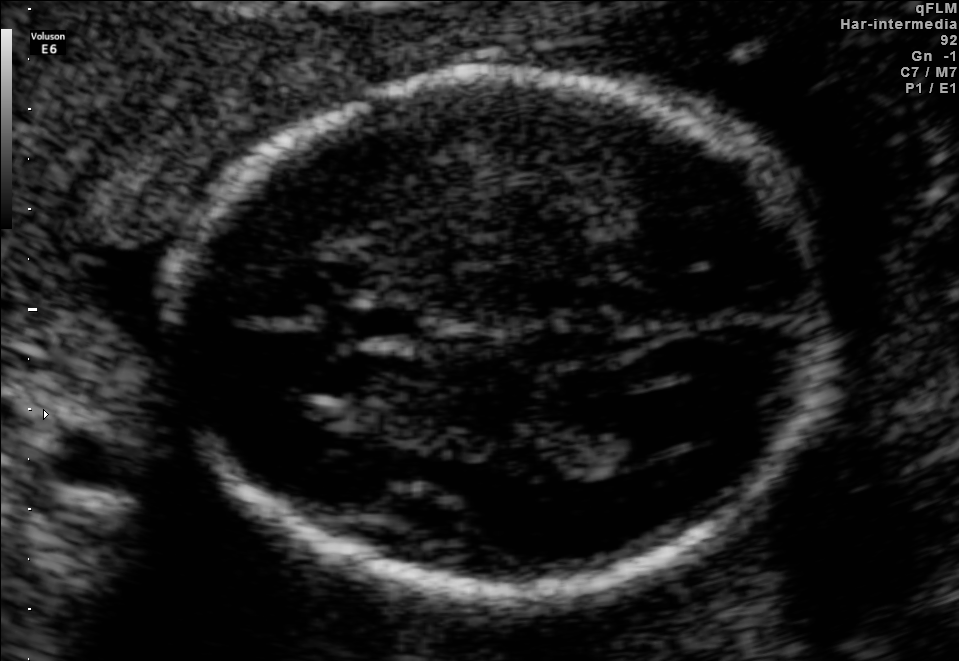
Fetal brain, trans-ventricular plane. Locate the fetal head and, if visible, the cavum septum pellucidum (CSP) and lateral ventricle (LV). Give bounding boxes as [x1,y1,x2,y2].

Head: [153,63,852,604]
CSP: [350,306,437,337]